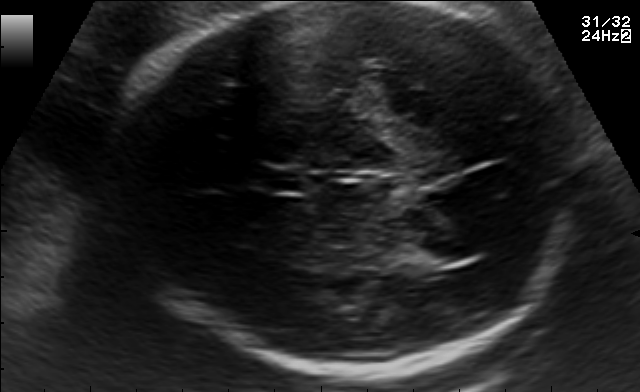
In this fetal brain, trans-thalamic plane, give the bounding box of the fetal head.

[118,2,593,375]